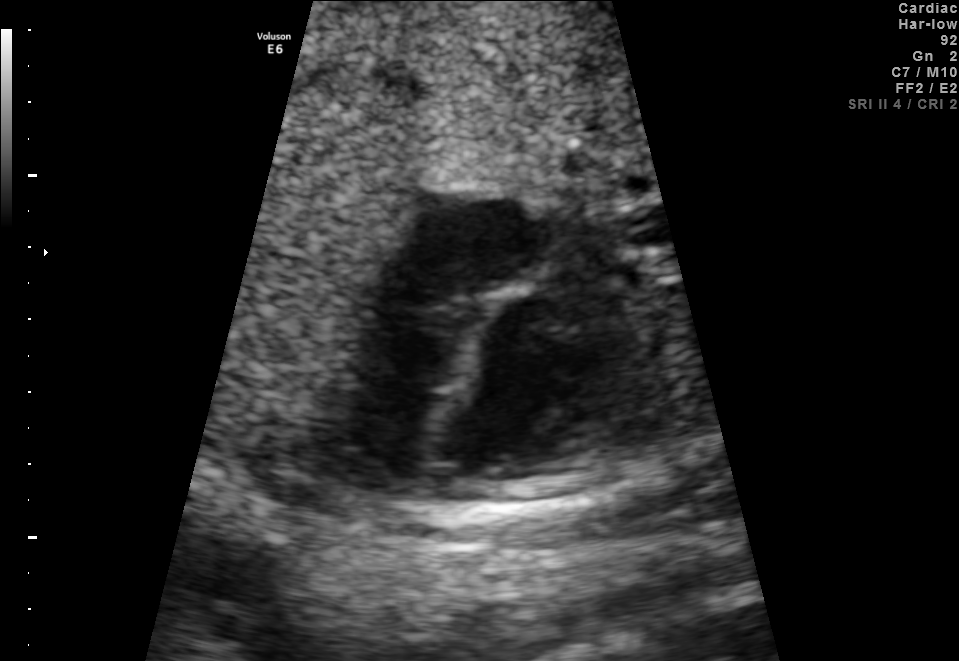
Classify this ultrasound image as one of these — fetal abdomen, fetal brain, fetal femur, fetal thorax, maternal cervix, or other. If it's fetal brain and one of the three standard brain planes (trans-thalamic, trans-cerebellum, trans-ventricular), name which.

Fetal thorax